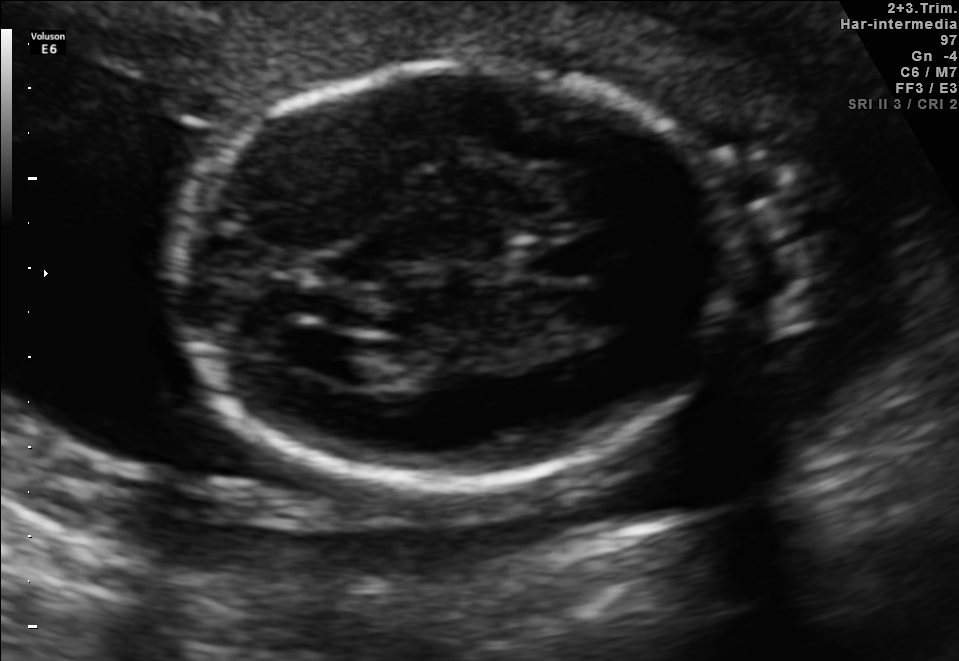
This is a 2D ultrasound frame. Does it show fetal abdomen, fetal brain, fetal femur, fetal thorax, maternal cervix, or other? If it's fetal brain and one of the three standard brain planes (trans-thalamic, trans-cerebellum, trans-ventricular), name which.

Fetal brain (trans-ventricular plane)